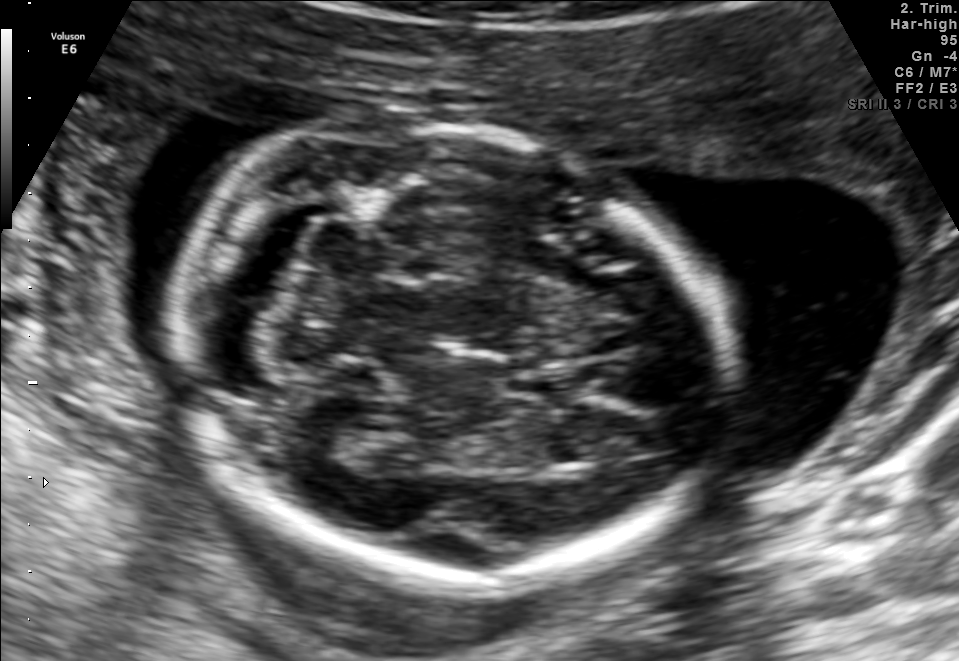
In this fetal brain, trans-cerebellum plane, give bounding boxes for the head outline, cavum septum pellucidum (CSP), and lateral ventricle (LV), where visible.

Head: [173,121,732,584]